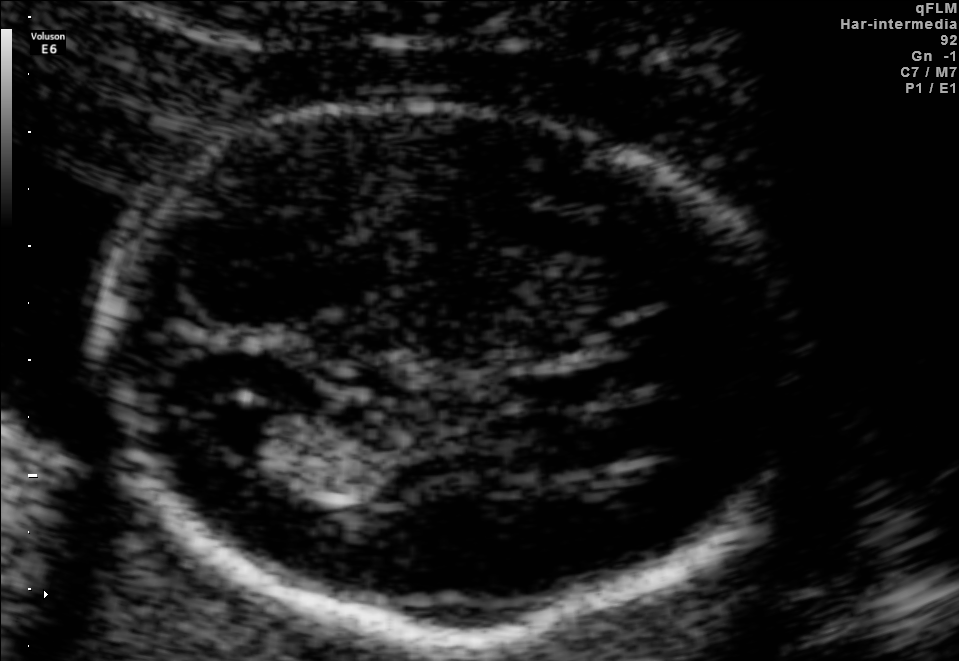
Fetal brain, trans-ventricular plane. Locate the fetal head.

Head: [83,92,806,649]